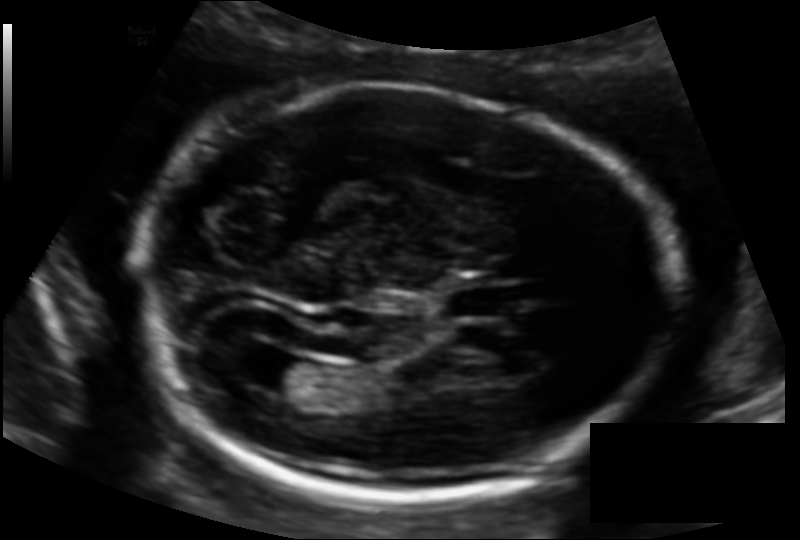
From this fetal ultrasound, estimate the head circumference (image width 103.6 mm).

Head circumference: 197.7 mm.